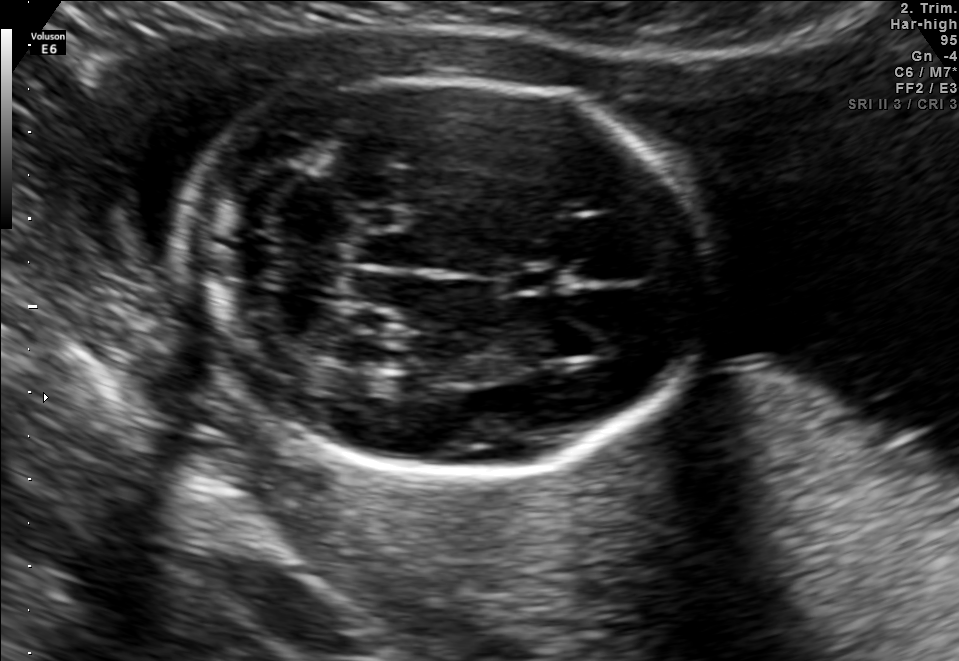
Fetal brain, trans-cerebellum plane. Where is the cavum septum pellucidum?

CSP bounding box: [504,262,564,298]